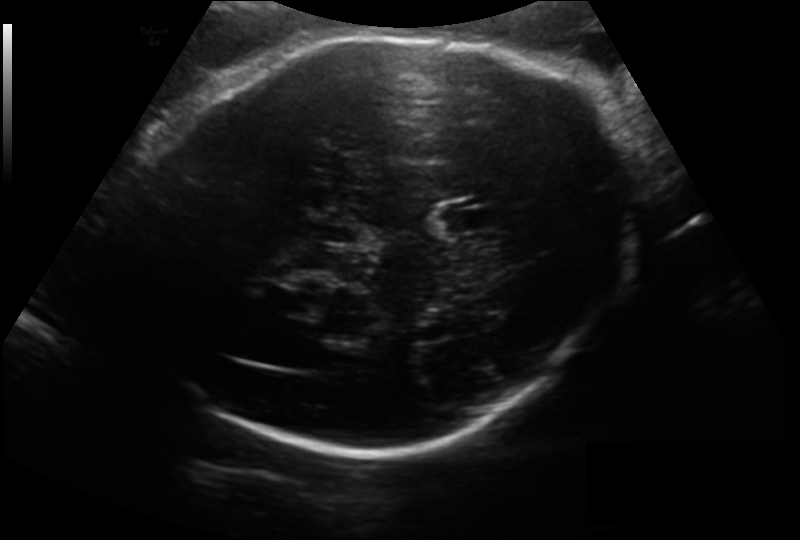
Estimate the fetal head circumference from this 2D ultrasound. Image width: 160.1 mm.

Head circumference: 294.9 mm.